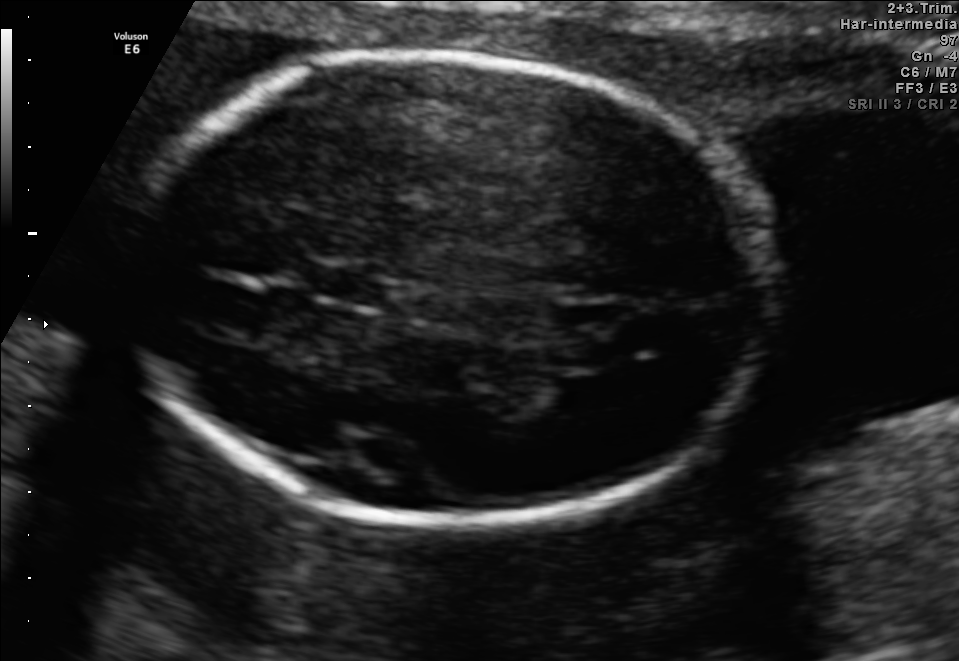
Fetal brain, trans-thalamic plane. Where is the cavum septum pellucidum?

CSP bounding box: [313,261,388,311]